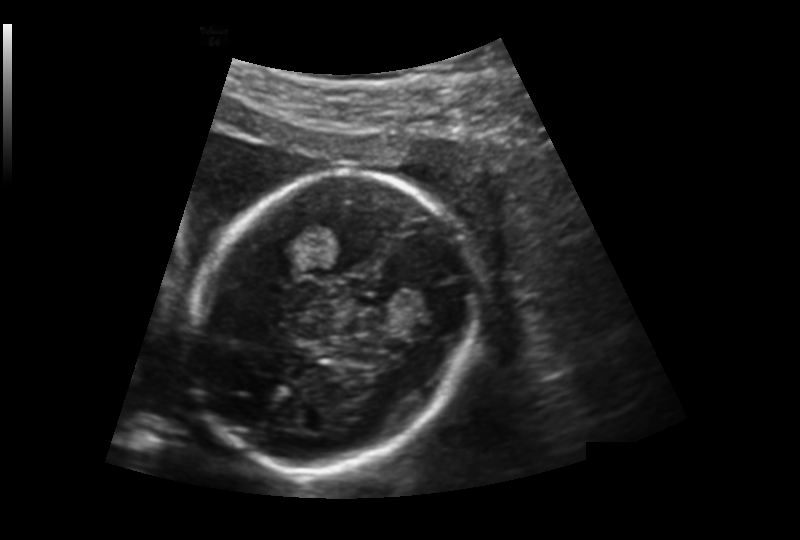
Estimate the fetal head circumference from this 2D ultrasound.

Head circumference: 165.7 mm (image width 140.4 mm).